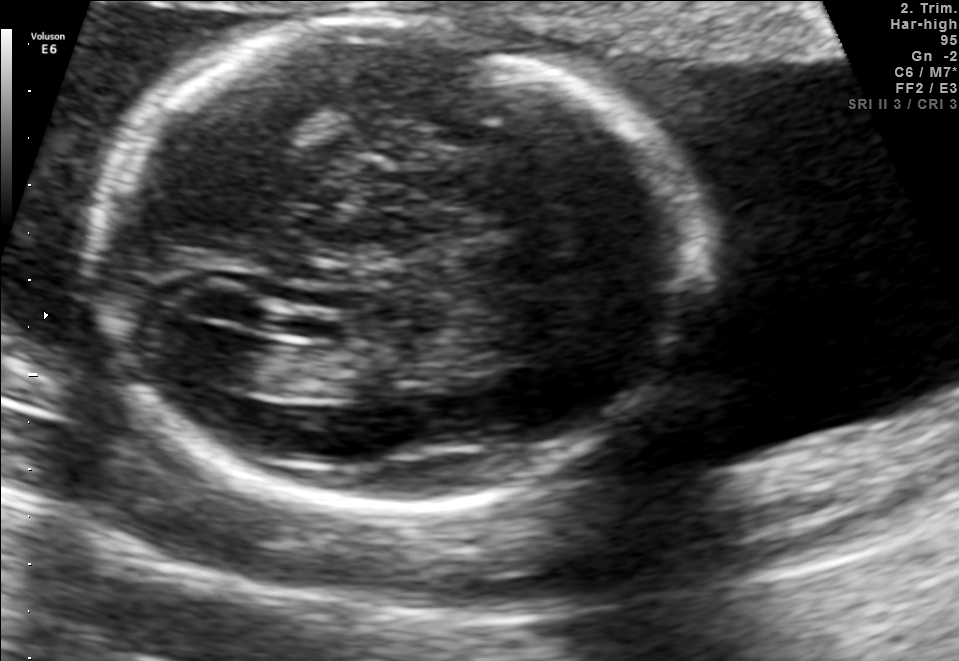
Fetal brain, trans-ventricular plane. Locate the fetal head and, if visible, the cavum septum pellucidum (CSP) and lateral ventricle (LV). Give bounding boxes as [x1,y1,x2,y2].

Head: [81,6,708,523]
Lateral ventricle: [188,323,279,393]